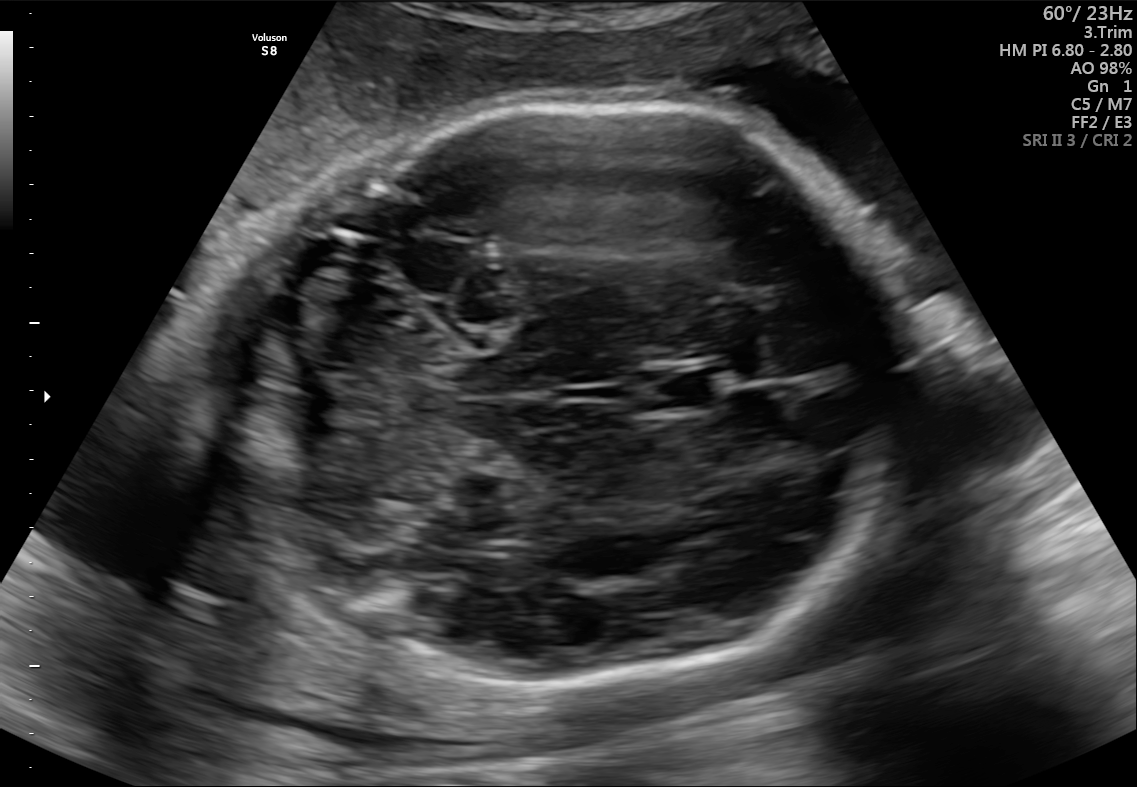
Fetal brain, trans-cerebellum plane. Give [x1,y1,x2,y2] bounding boxes for each visible structure among: fetal head, CSP, LV.

Head: [198,105,906,687]
CSP: [634,361,725,419]